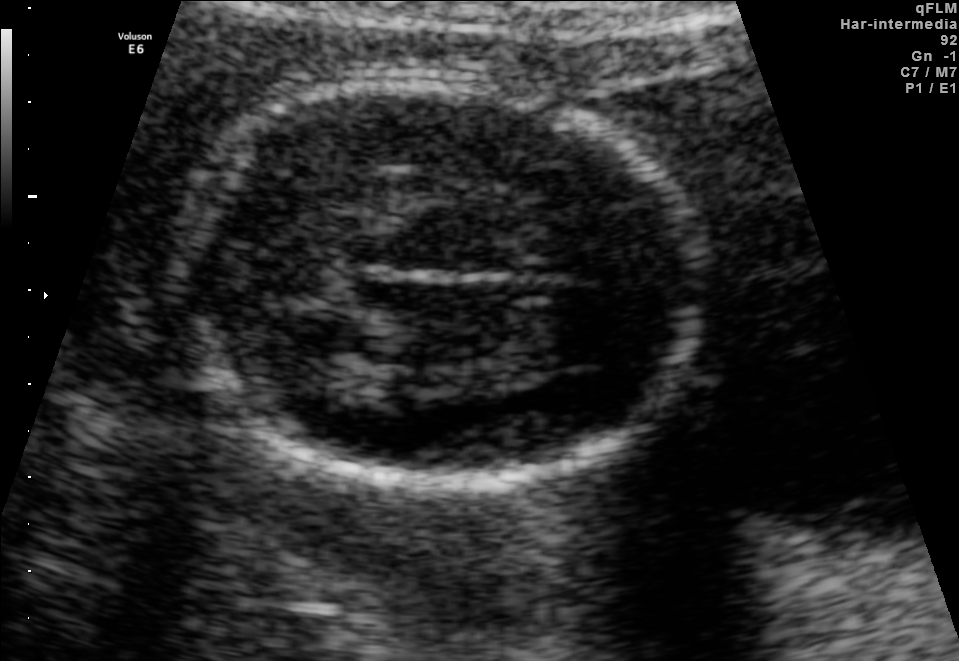
Fetal brain, trans-thalamic plane. Where is the fetal head?

Head bounding box: [171,78,702,483]